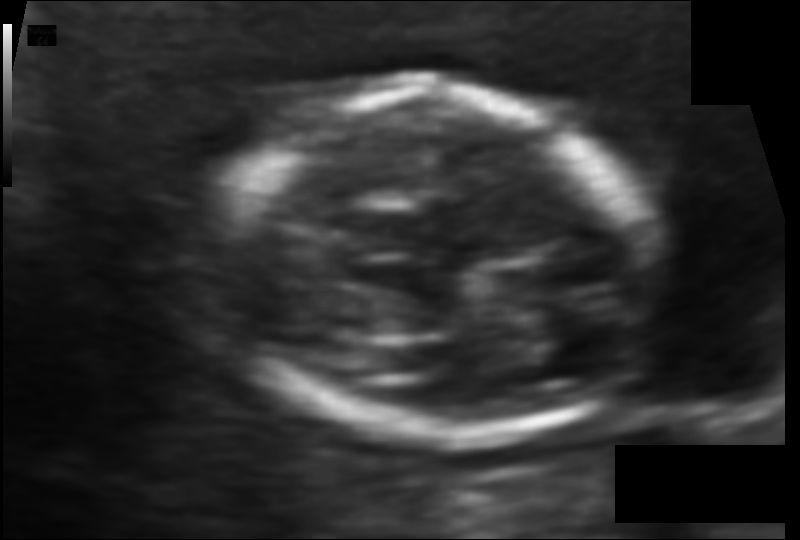
Fetal head ultrasound. Image width: 66.1 mm. Locate the fetal head.

Head: [200,87,657,441]